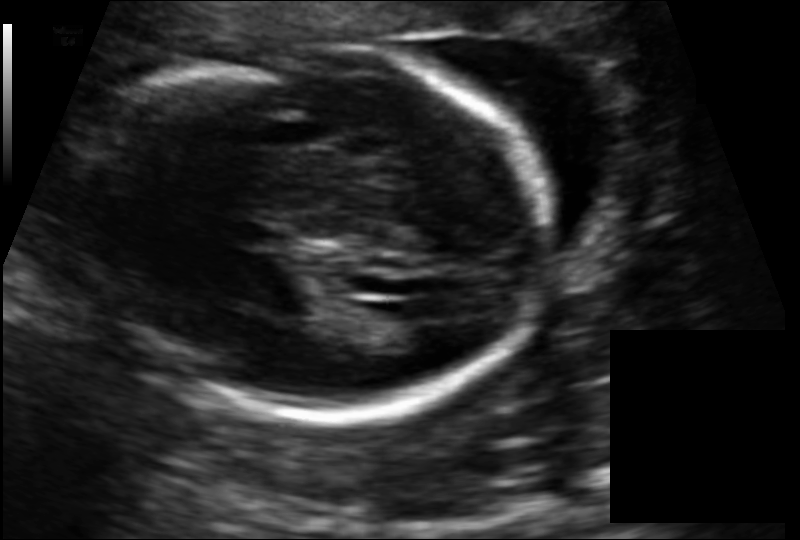
From this fetal ultrasound, estimate the head circumference (image width 108.7 mm).

Head circumference: 185.5 mm.